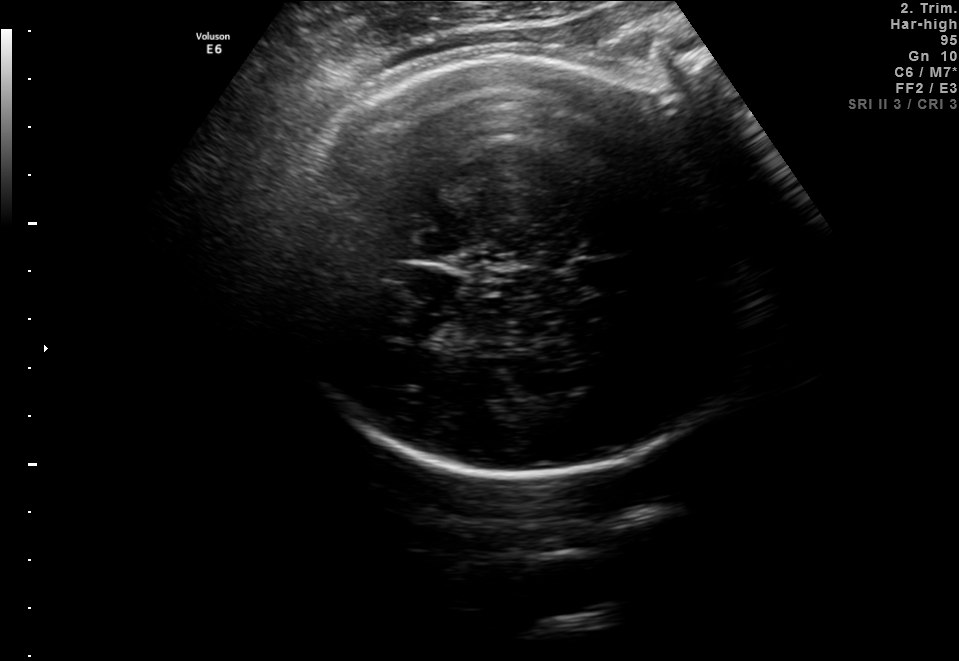
In this fetal brain, trans-thalamic plane, give bounding boxes for the head outline, cavum septum pellucidum (CSP), and lateral ventricle (LV), where visible.

Head: [277,56,758,473]